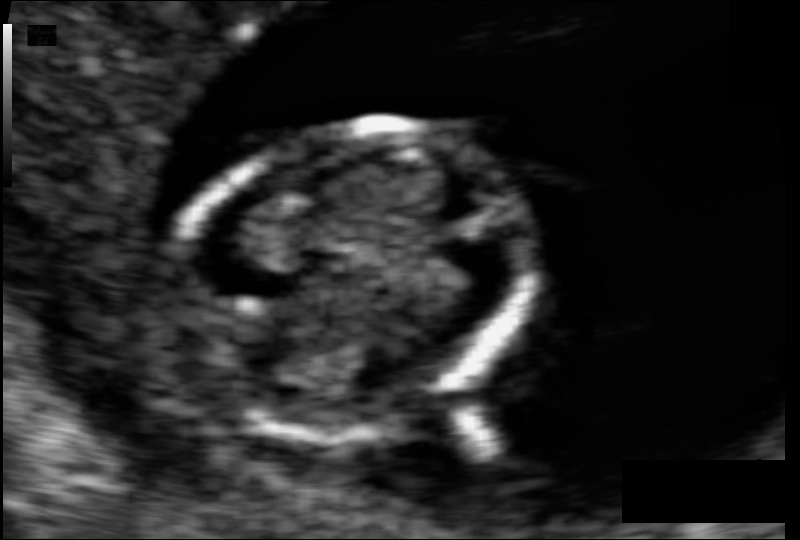
Fetal head ultrasound. Image width: 54.9 mm. Give [x1,y1,x2,y2] bounding boxes for each visible structure among: fetal head, CSP, LV.

Head: [177,121,536,440]